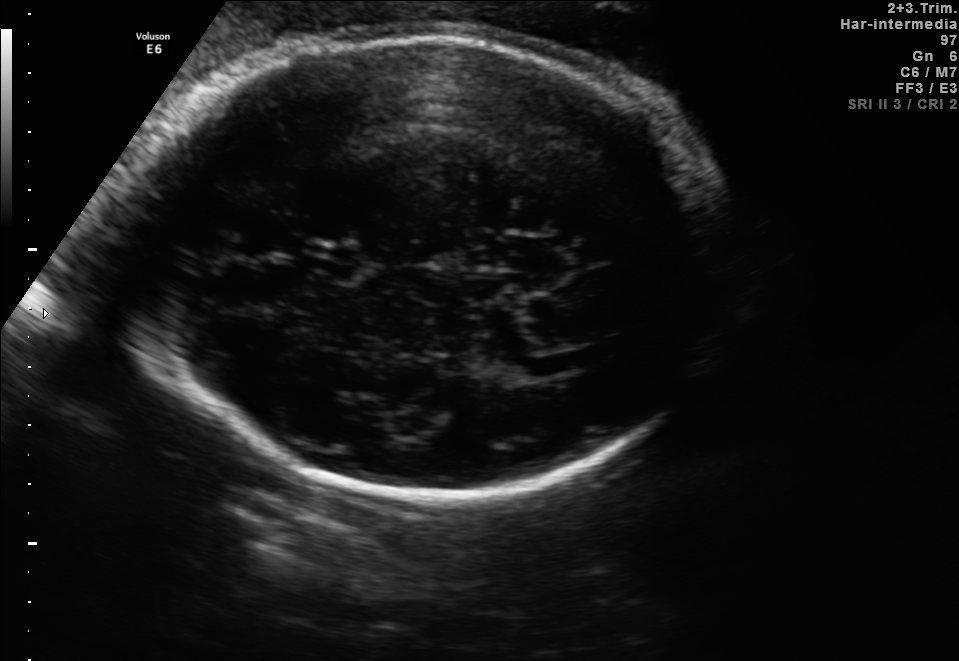
Fetal brain, trans-thalamic plane. Give [x1,y1,x2,y2] bounding boxes for each visible structure among: fetal head, CSP, LV.

Head: [134,35,733,490]
CSP: [300,243,358,282]
Lateral ventricle: [555,334,627,377]